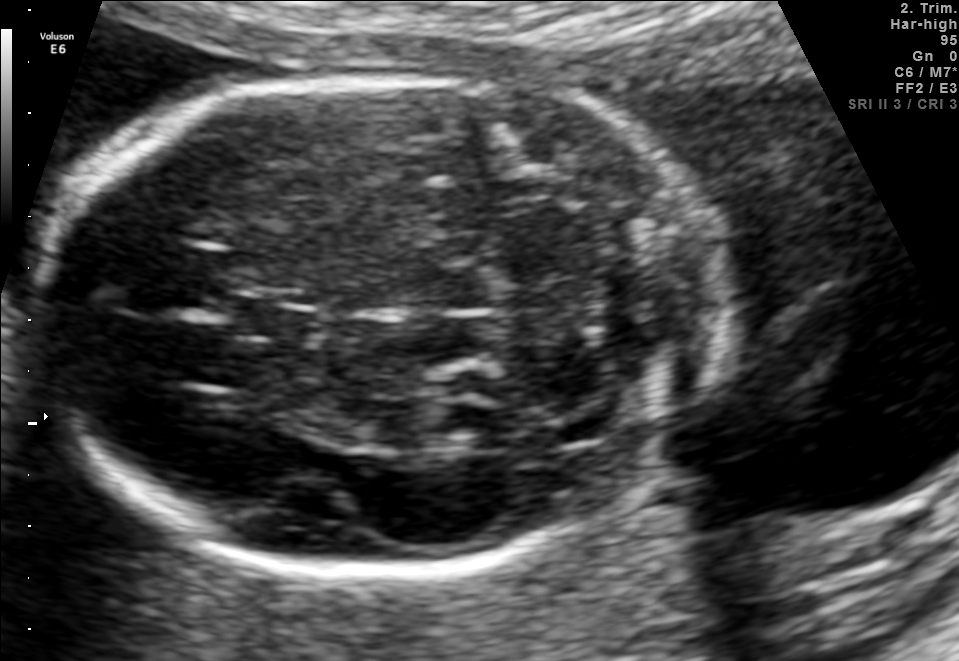
Fetal brain, trans-cerebellum plane. Locate the fetal head and, if visible, the cavum septum pellucidum (CSP) and lateral ventricle (LV). Give bounding boxes as [x1,y1,x2,y2].

Head: [37,71,728,574]
CSP: [232,295,321,345]